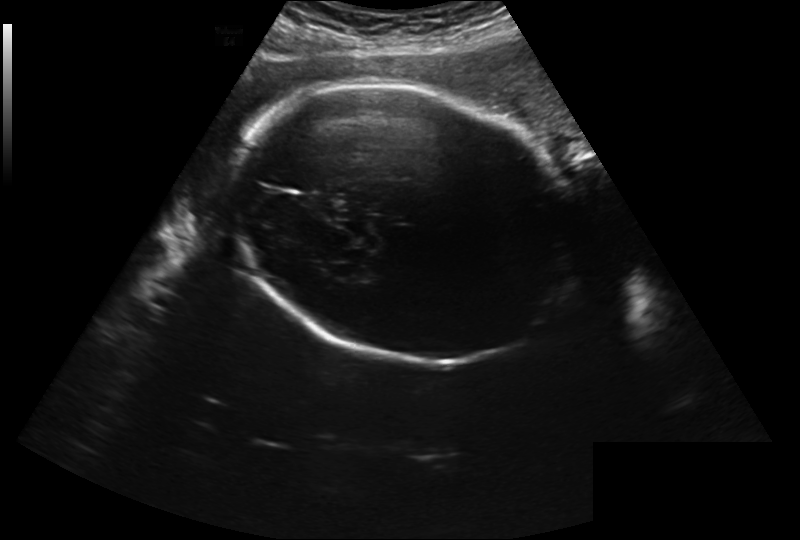
Fetal head ultrasound. Image width: 223.8 mm. Where is the fetal head?

Head bounding box: [231,84,577,361]